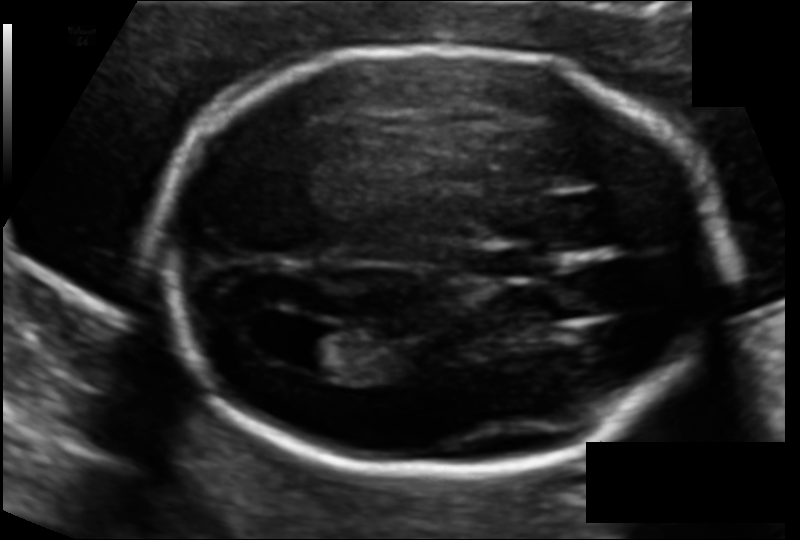
From this fetal ultrasound, estimate the head circumference (image width 89.4 mm).

Head circumference: 178.2 mm.